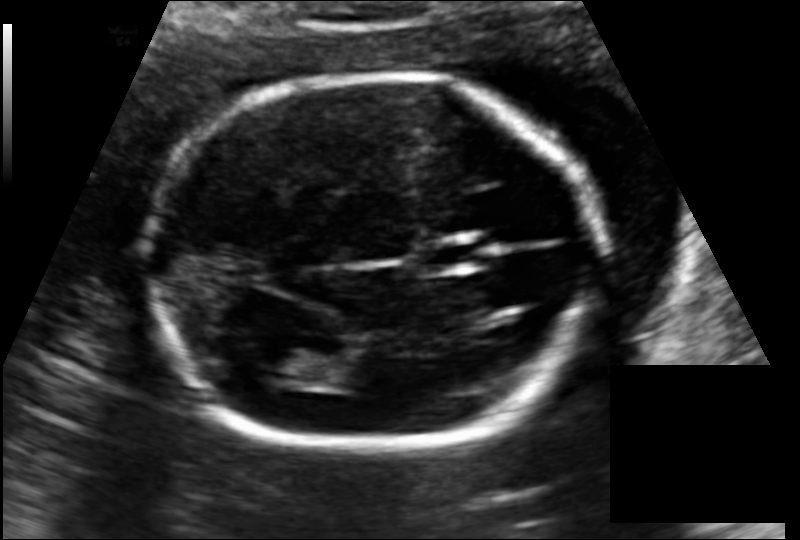
In this fetal head ultrasound, give the bounding box of the lateral ventricle. Image width: 101.6 mm.

[259,342,325,392]